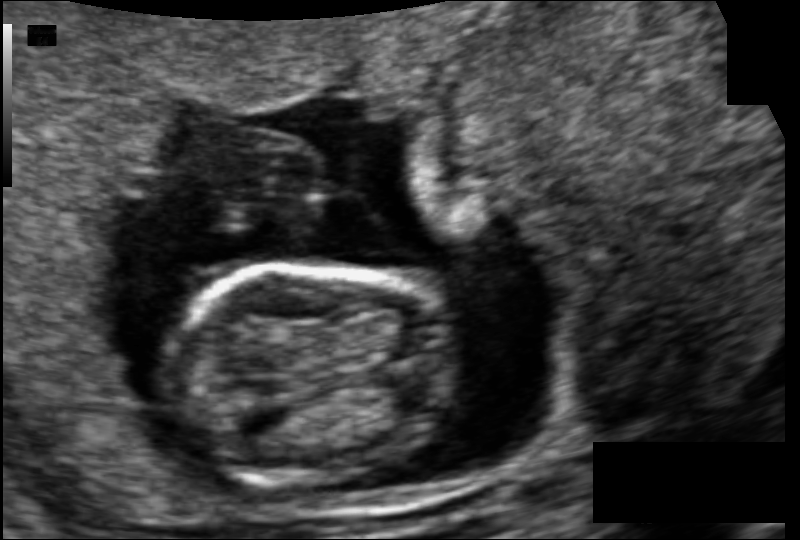
In this fetal head ultrasound, give the bounding box of the fetal head. Image width: 70.0 mm.

[166,262,457,485]